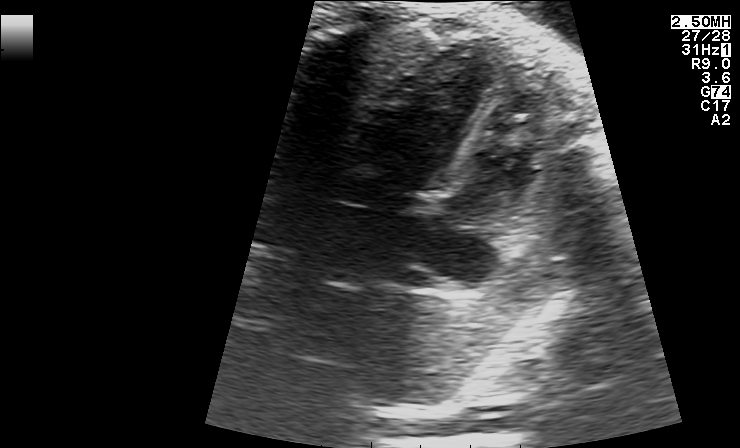
Identify the standard plane in this ultrasound image: fetal abdomen, fetal brain, fetal femur, fetal thorax, maternal cervix, or other. If it's fetal brain and one of the three standard brain planes (trans-thalamic, trans-cerebellum, trans-ventricular), name which.

Fetal thorax